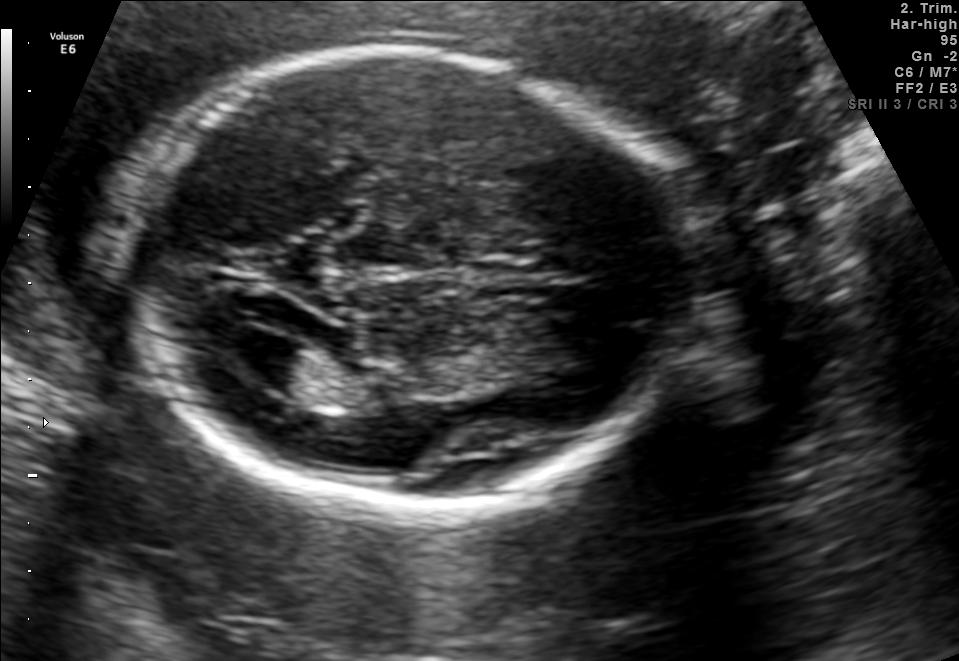
Fetal brain, trans-ventricular plane. Give [x1,y1,x2,y2] bounding boxes for each visible structure among: fetal head, CSP, LV.

Head: [115,40,704,521]
CSP: [470,264,553,300]
Lateral ventricle: [210,311,309,395]